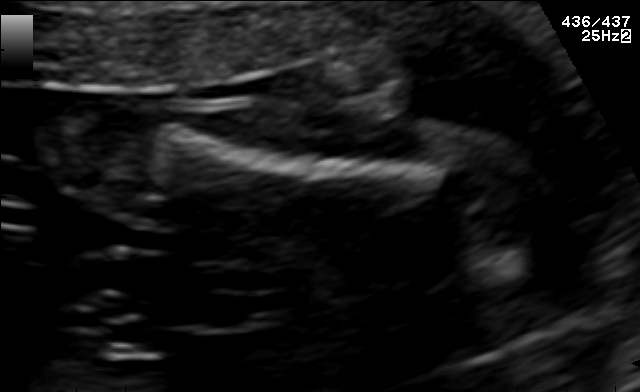
Identify the standard plane in this ultrasound image: fetal abdomen, fetal brain, fetal femur, fetal thorax, maternal cervix, or other. If it's fetal brain and one of the three standard brain planes (trans-thalamic, trans-cerebellum, trans-ventricular), name which.

Fetal femur